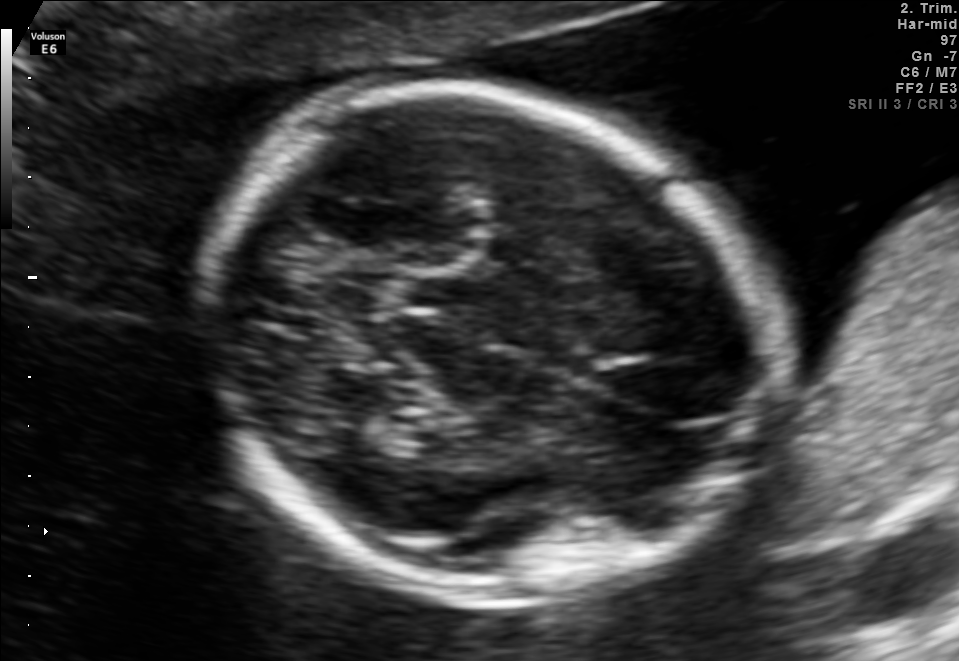
Fetal brain, trans-thalamic plane. Locate the fetal head.

Head: [194,88,775,597]